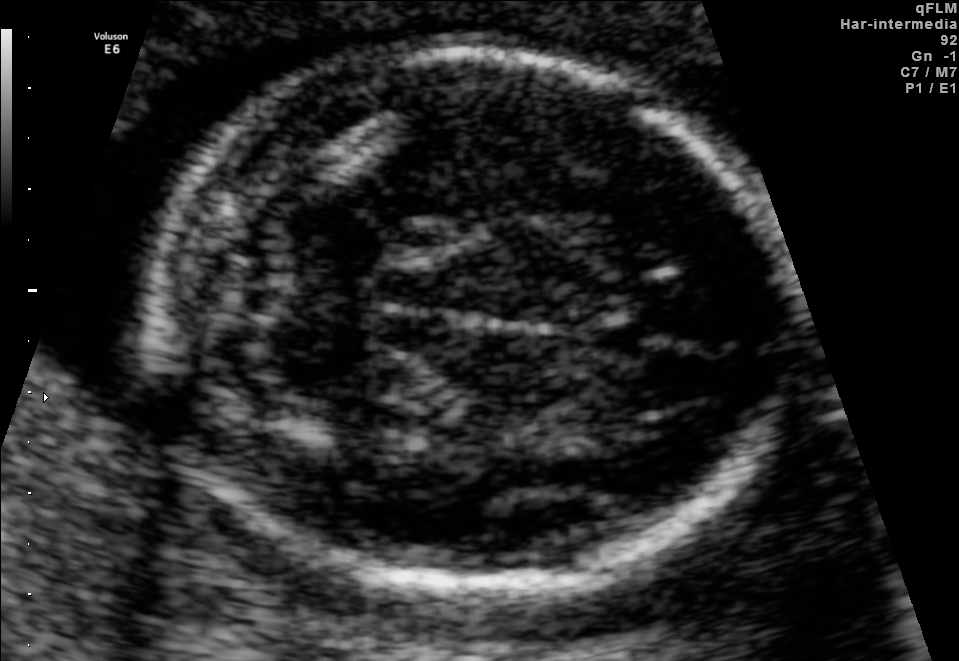
Classify this ultrasound image as one of these — fetal abdomen, fetal brain, fetal femur, fetal thorax, maternal cervix, or other. If it's fetal brain and one of the three standard brain planes (trans-thalamic, trans-cerebellum, trans-ventricular), name which.

Fetal brain (trans-cerebellum plane)